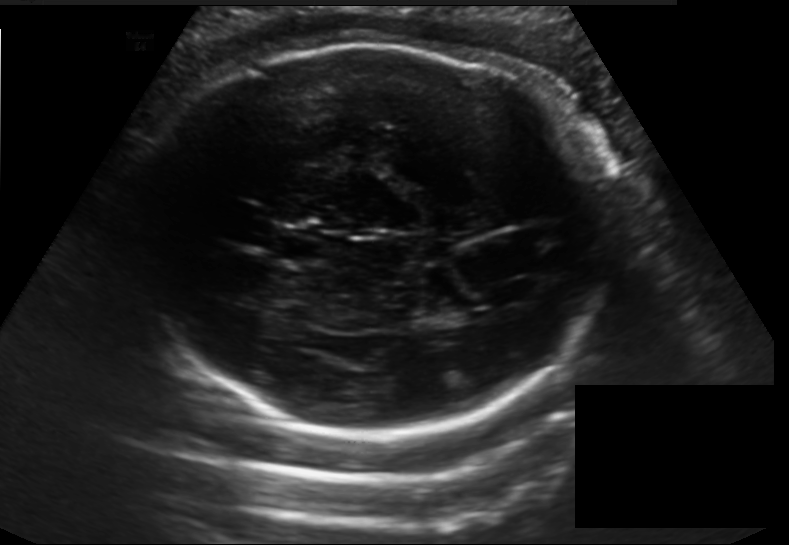
Fetal head ultrasound. Image width: 156.6 mm. Where is the cavum septum pellucidum?

CSP bounding box: [267,229,331,269]